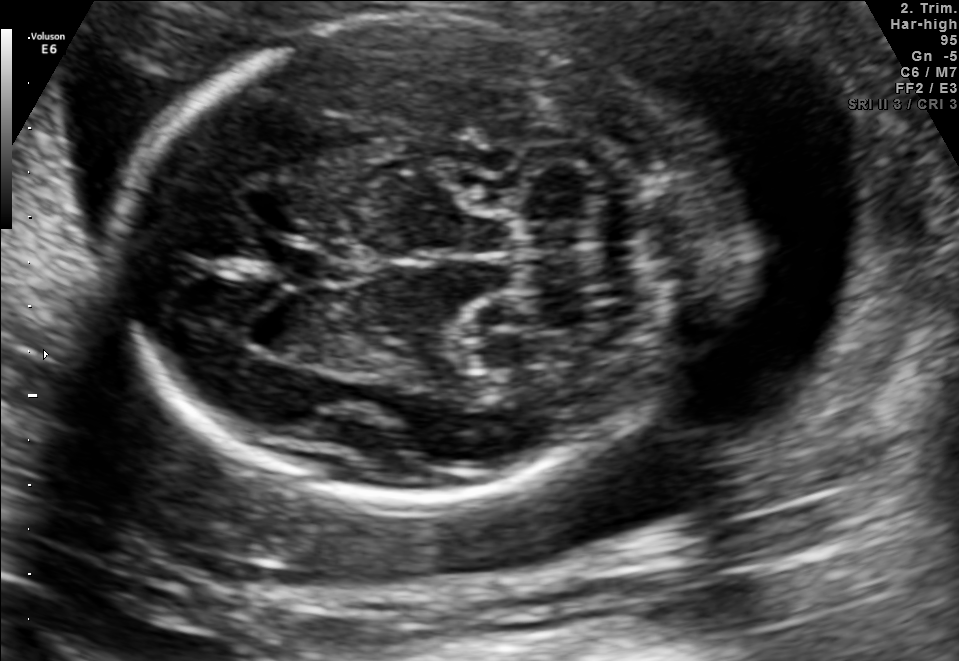
This is a 2D ultrasound frame. Does it show fetal abdomen, fetal brain, fetal femur, fetal thorax, maternal cervix, or other? If it's fetal brain and one of the three standard brain planes (trans-thalamic, trans-cerebellum, trans-ventricular), name which.

Fetal brain (trans-cerebellum plane)